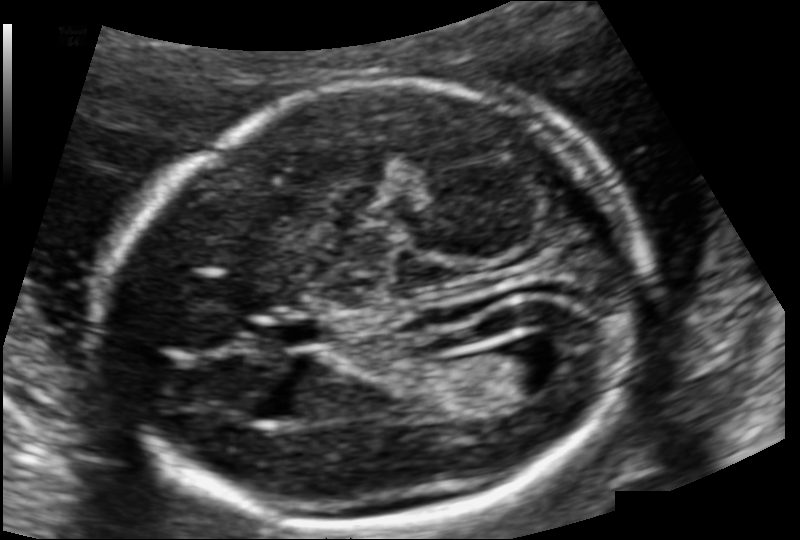
Fetal head ultrasound. Image width: 89.0 mm. Locate the fetal head.

Head: [111,83,641,530]